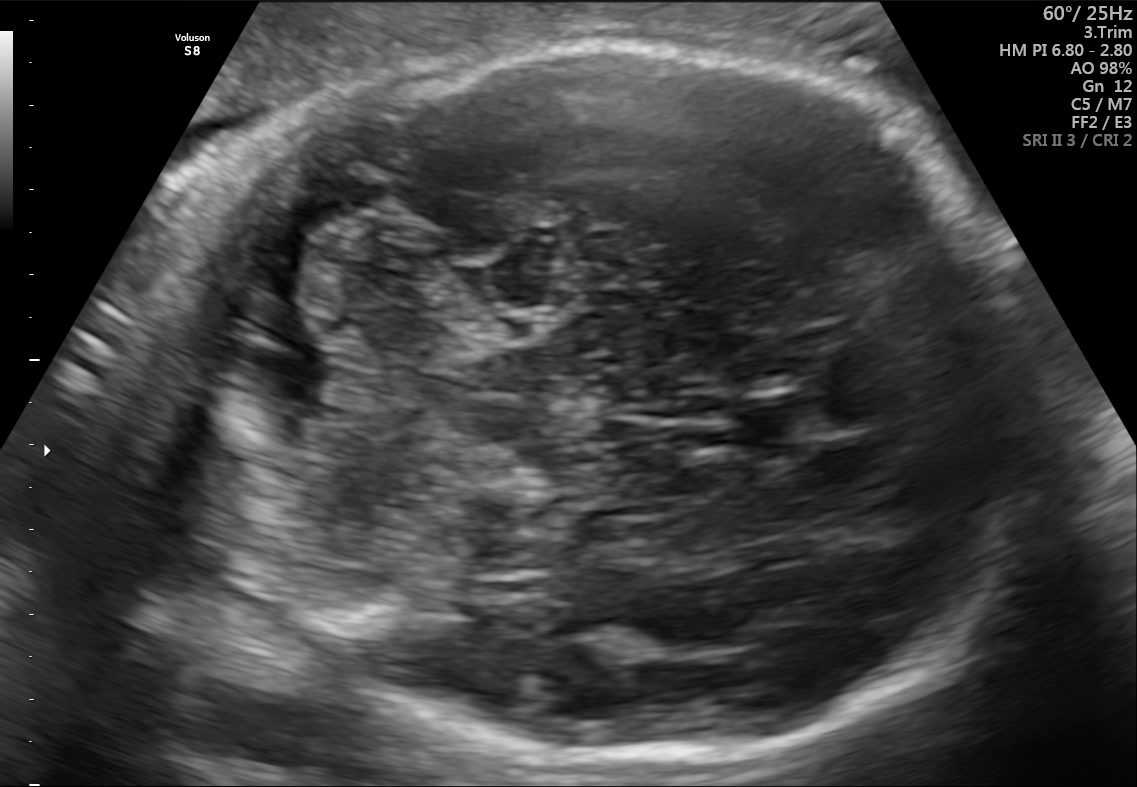
In this fetal brain, trans-cerebellum plane, give the bounding box of the cavum septum pellucidum.

[732,386,832,461]